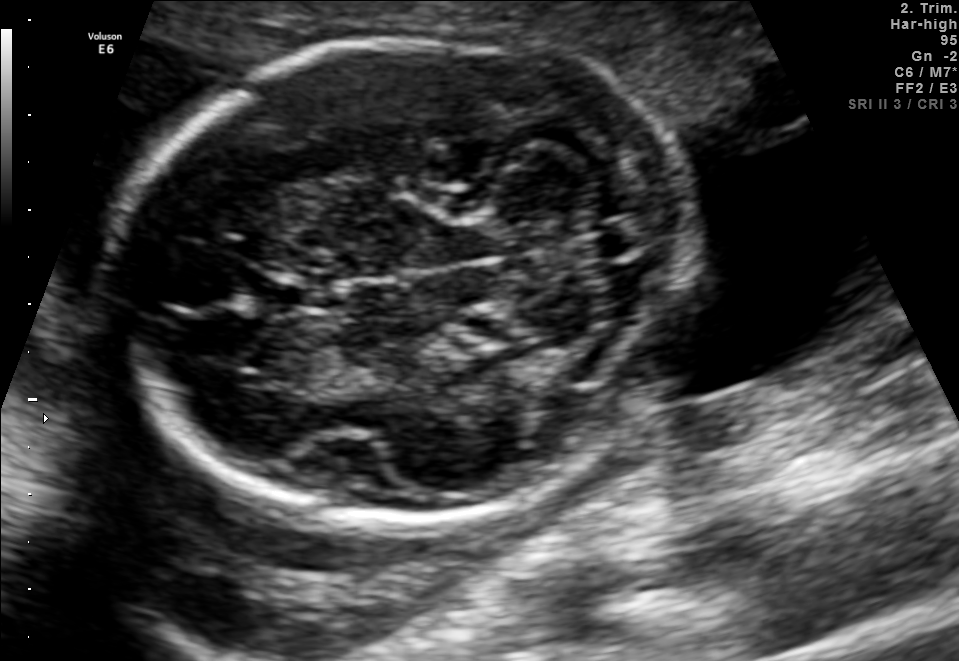
Fetal brain, trans-cerebellum plane. Locate the cavum septum pellucidum.

CSP: [270,282,326,314]